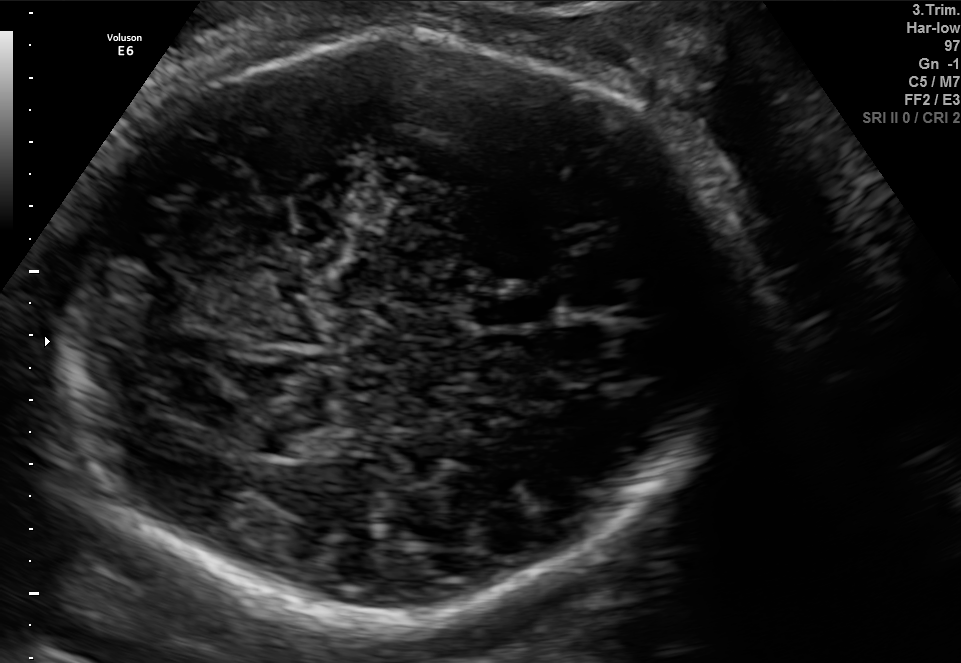
Fetal brain, trans-cerebellum plane. Locate the fetal head and, if visible, the cavum septum pellucidum (CSP) and lateral ventricle (LV). Give bounding boxes as [x1,y1,x2,y2].

Head: [52,31,729,614]
CSP: [469,287,558,331]